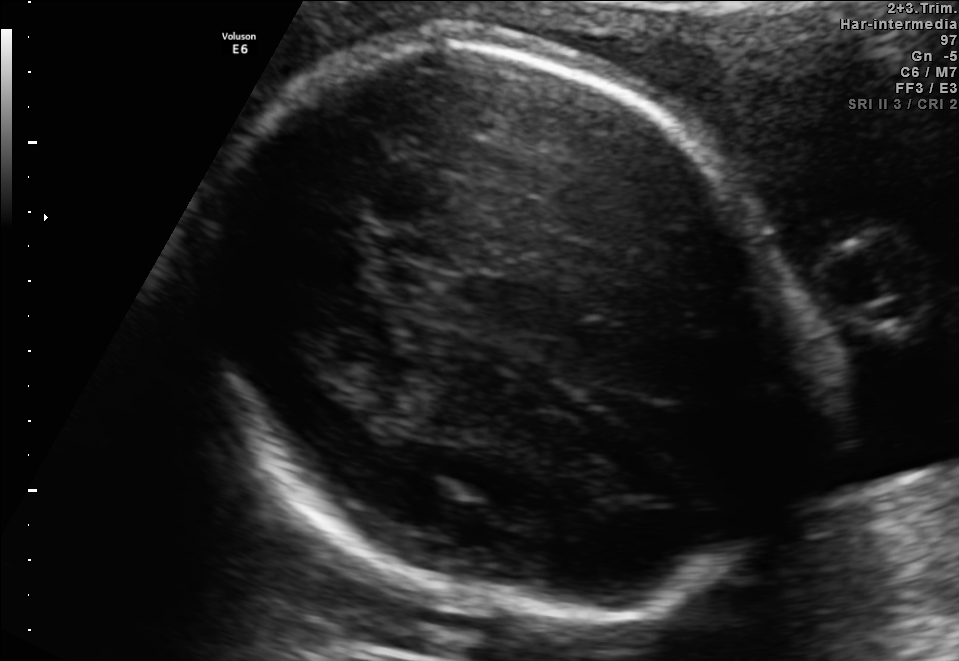
Fetal brain, trans-thalamic plane. Give [x1,y1,x2,y2] bounding boxes for each visible structure among: fetal head, CSP, LV.

Head: [193,43,816,620]